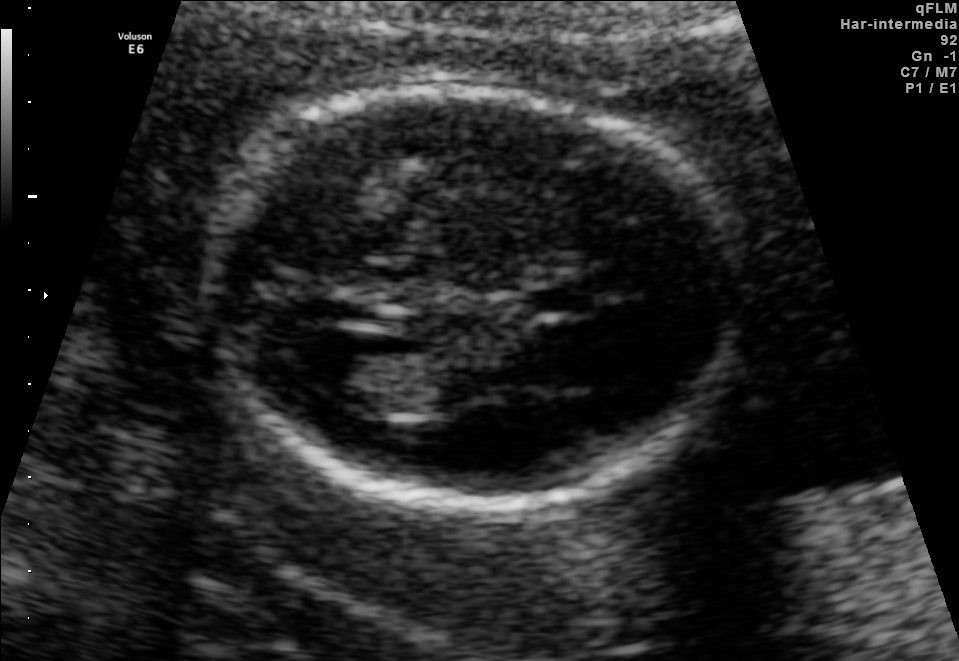
Fetal brain, trans-ventricular plane. Locate the fetal head.

Head: [183,78,772,515]